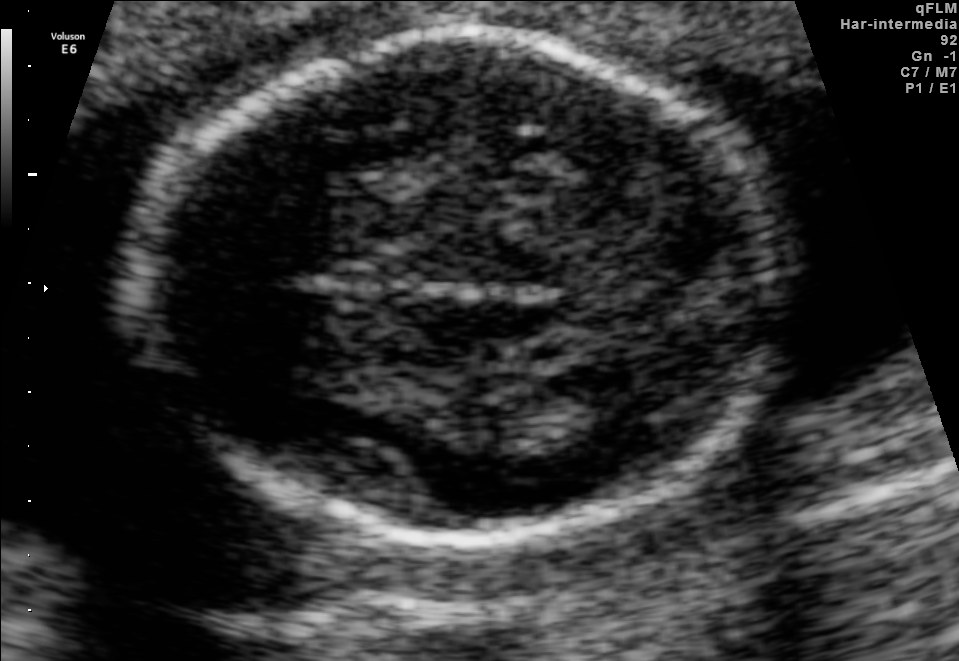
In this fetal brain, trans-thalamic plane, give the bounding box of the fetal head.

[130,30,785,541]